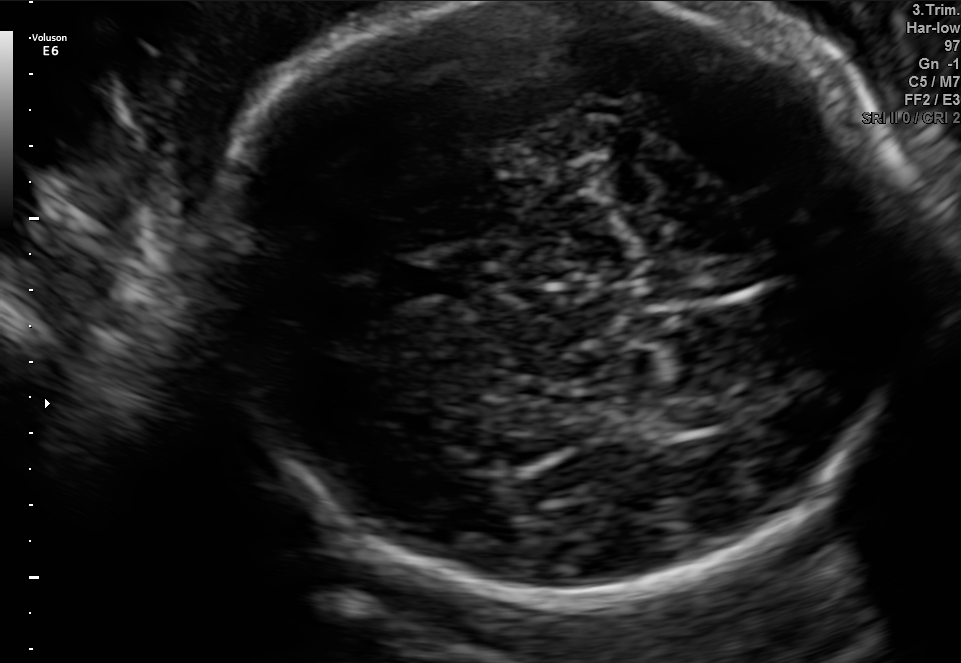
In this fetal brain, trans-thalamic plane, give the bounding box of the fetal head.

[217,1,910,588]